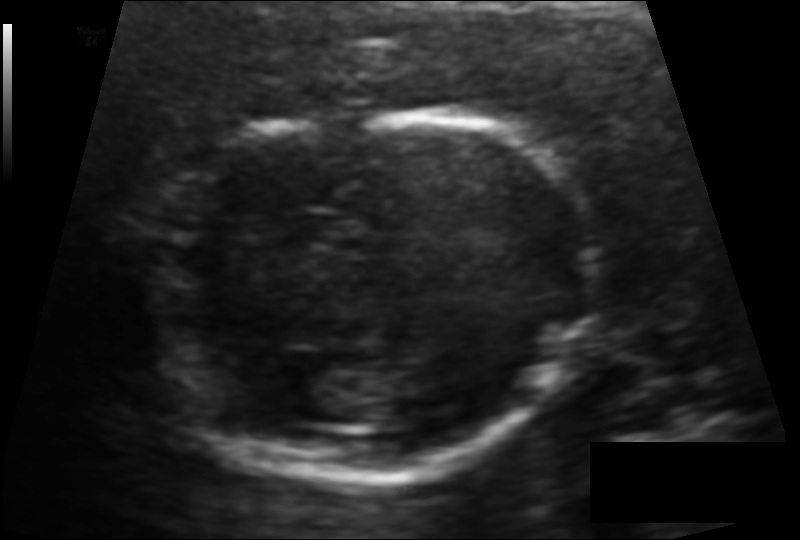
Fetal head ultrasound. Image width: 81.2 mm. Give [x1,y1,x2,y2] bounding boxes for each visible structure among: fetal head, CSP, LV.

Head: [148,111,601,478]